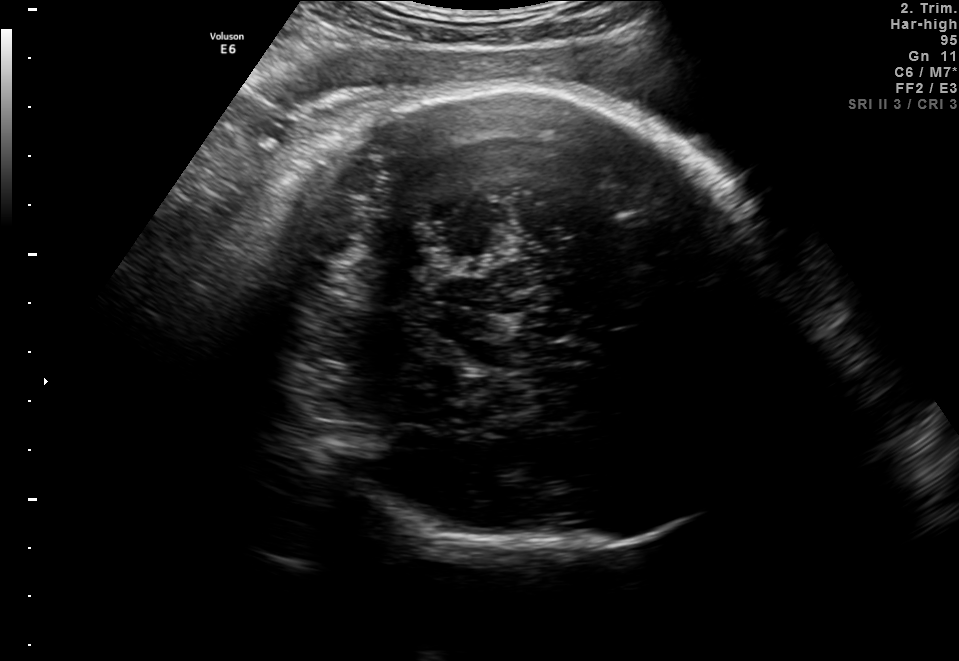
Fetal brain, trans-thalamic plane. Locate the fetal head and, if visible, the cavum septum pellucidum (CSP) and lateral ventricle (LV). Give bounding boxes as [x1,y1,x2,y2].

Head: [246,88,787,555]